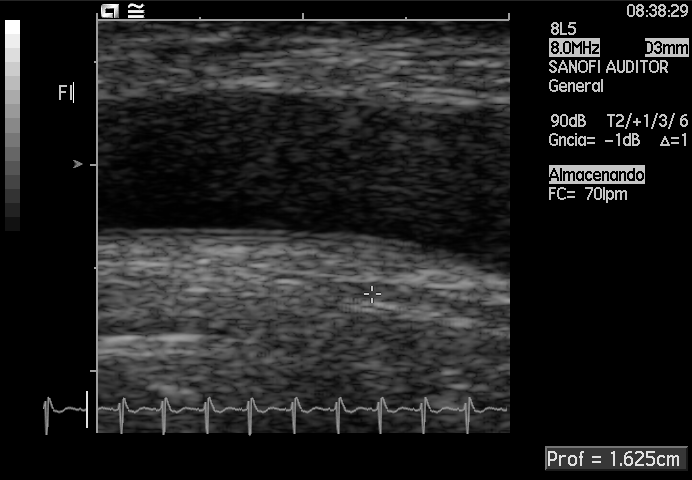
This is a 2D ultrasound frame. Does it show fetal abdomen, fetal brain, fetal femur, fetal thorax, maternal cervix, or other? If it's fetal brain and one of the three standard brain planes (trans-thalamic, trans-cerebellum, trans-ventricular), name which.

Other